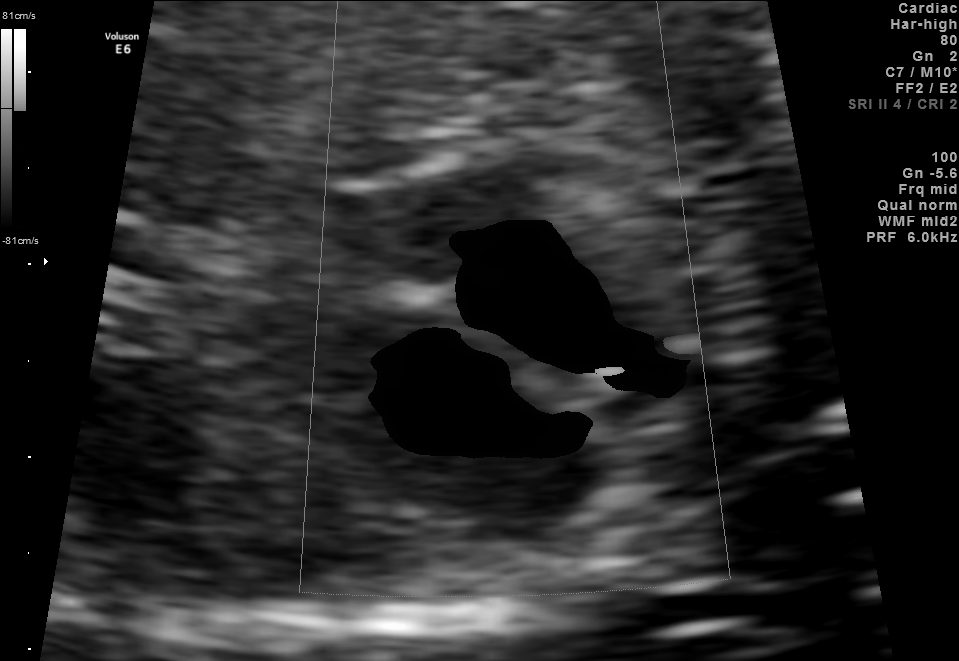
This is a 2D ultrasound frame. Does it show fetal abdomen, fetal brain, fetal femur, fetal thorax, maternal cervix, or other? If it's fetal brain and one of the three standard brain planes (trans-thalamic, trans-cerebellum, trans-ventricular), name which.

Other